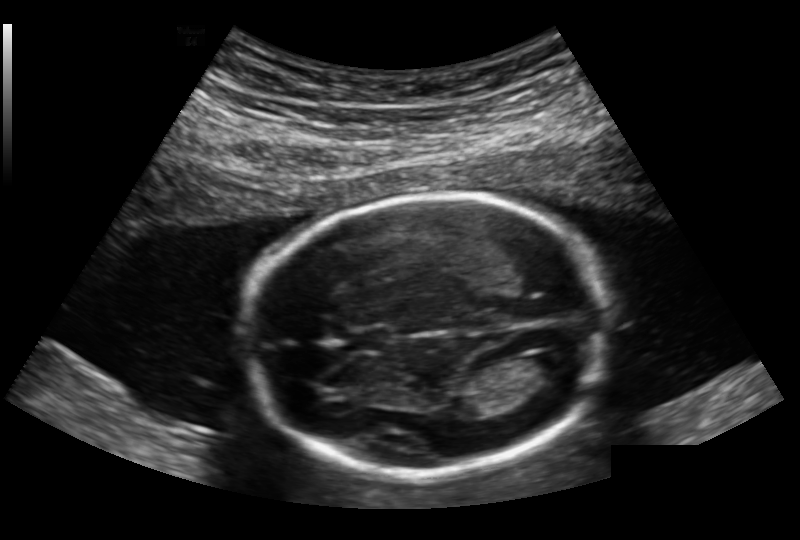
Fetal head ultrasound. Image width: 134.4 mm. Give [x1,y1,x2,y2] bounding boxes for each visible structure among: fetal head, CSP, LV.

Head: [246,195,606,474]
CSP: [349,326,394,354]
Lateral ventricle: [521,346,578,387]